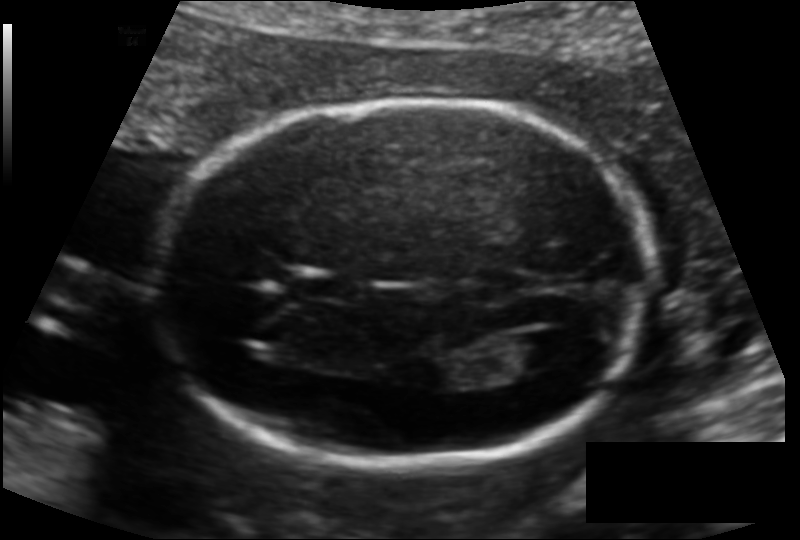
What is the fetal head circumference? Image width is 102.6 mm.

178.0 mm